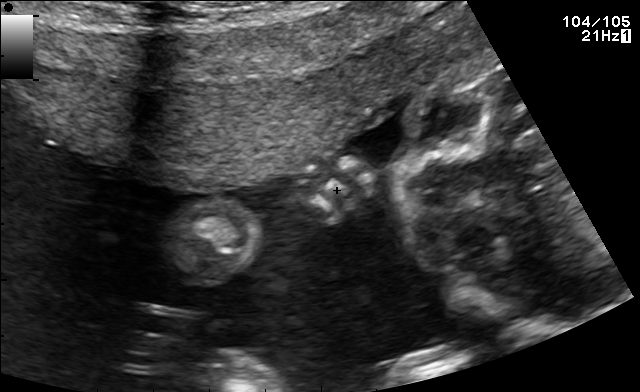
This is a 2D ultrasound frame. Does it show fetal abdomen, fetal brain, fetal femur, fetal thorax, maternal cervix, or other? If it's fetal brain and one of the three standard brain planes (trans-thalamic, trans-cerebellum, trans-ventricular), name which.

Other